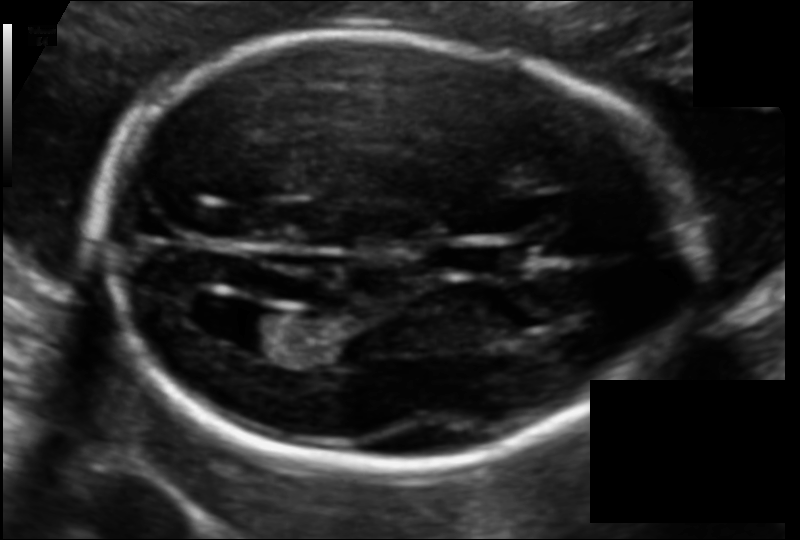
Fetal head ultrasound. Image width: 86.6 mm. Where is the fetal head?

Head bounding box: [98,33,691,471]